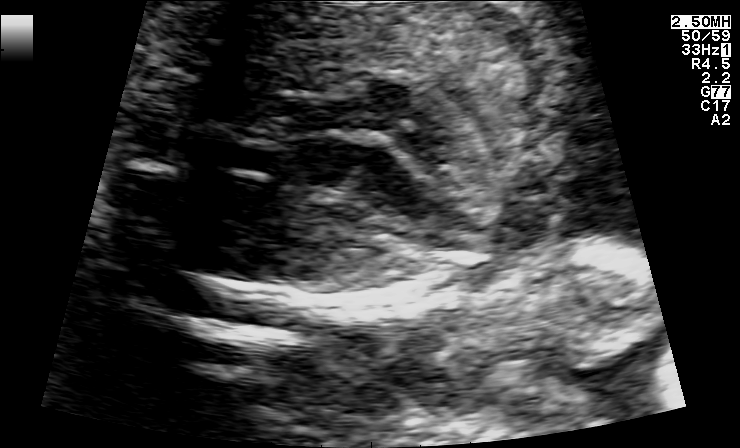
Identify the standard plane in this ultrasound image: fetal abdomen, fetal brain, fetal femur, fetal thorax, maternal cervix, or other. If it's fetal brain and one of the three standard brain planes (trans-thalamic, trans-cerebellum, trans-ventricular), name which.

Fetal thorax